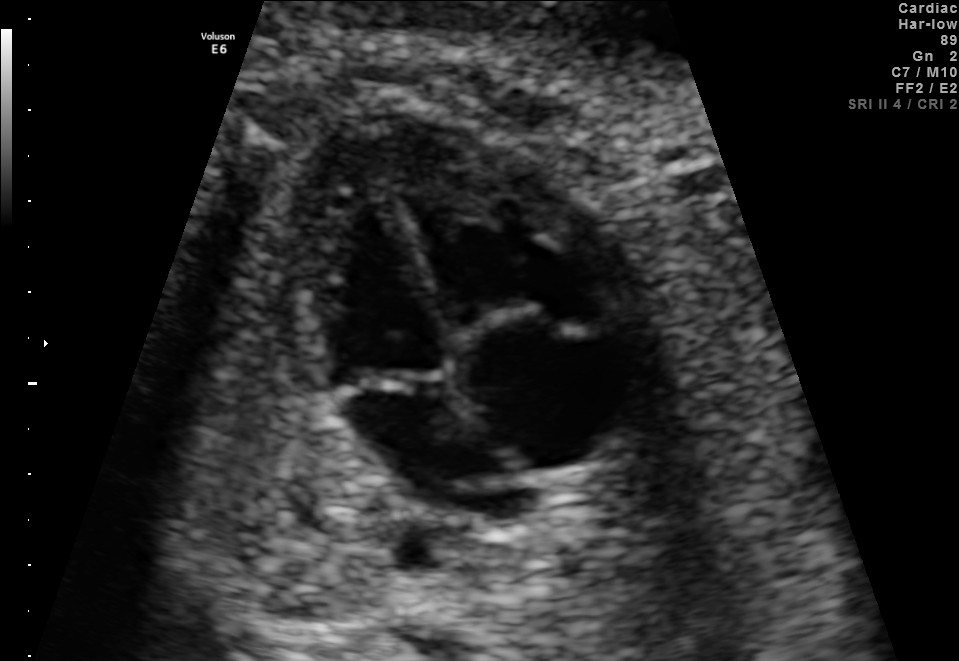
Which standard ultrasound plane is shown: fetal abdomen, fetal brain, fetal femur, fetal thorax, maternal cervix, or other? If it's fetal brain and one of the three standard brain planes (trans-thalamic, trans-cerebellum, trans-ventricular), name which.

Fetal thorax